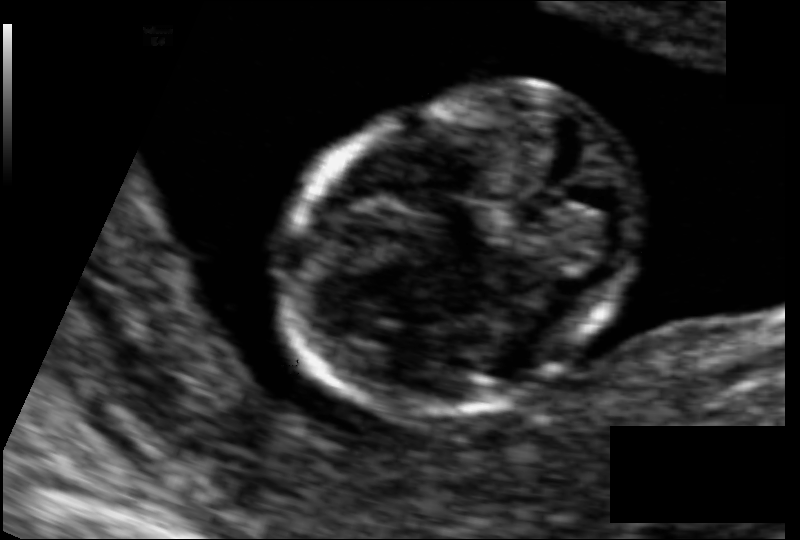
Fetal head ultrasound. Image width: 52.4 mm. Give [x1,y1,x2,y2] bounding boxes for each visible structure among: fetal head, CSP, LV.

Head: [286,91,644,415]